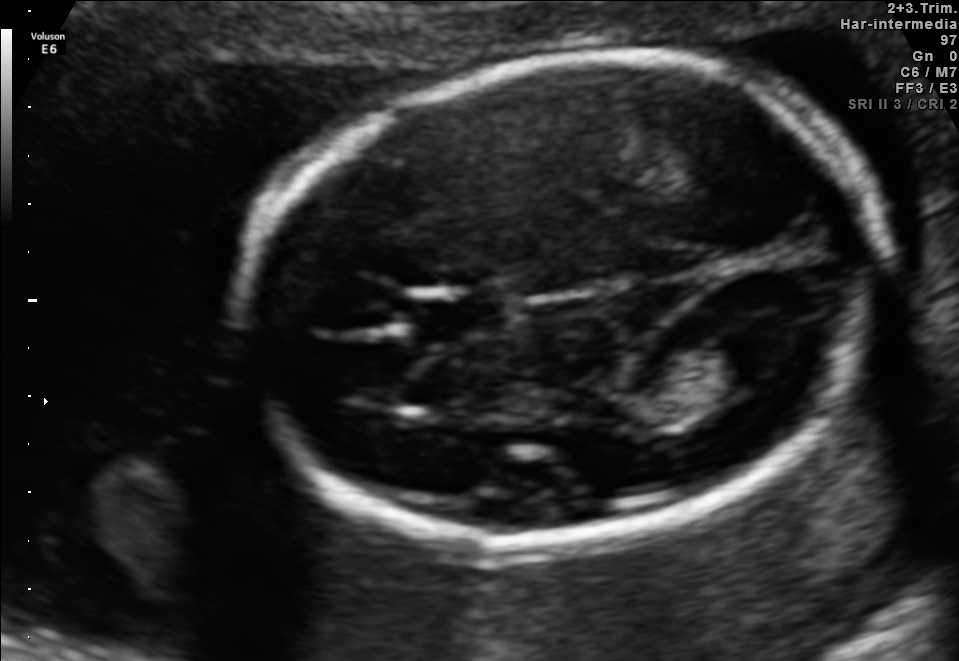
Fetal brain, trans-ventricular plane. Where is the cavum septum pellucidum?

CSP bounding box: [407,287,521,345]